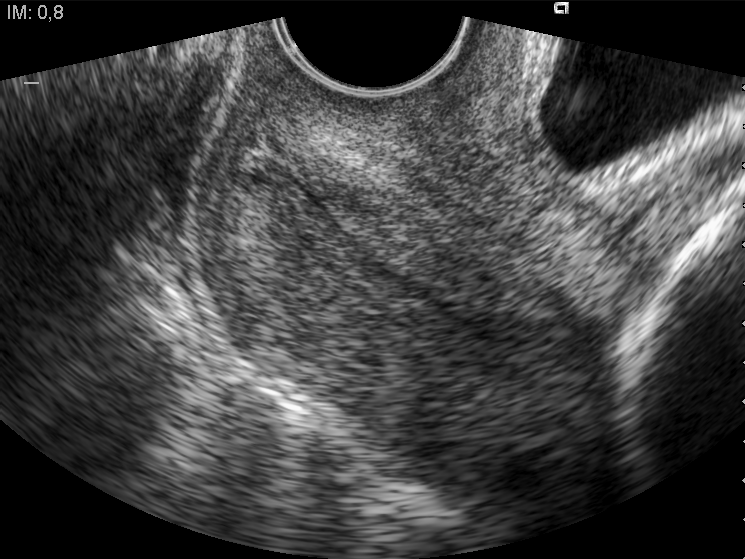
Which standard ultrasound plane is shown: fetal abdomen, fetal brain, fetal femur, fetal thorax, maternal cervix, or other? If it's fetal brain and one of the three standard brain planes (trans-thalamic, trans-cerebellum, trans-ventricular), name which.

Maternal cervix